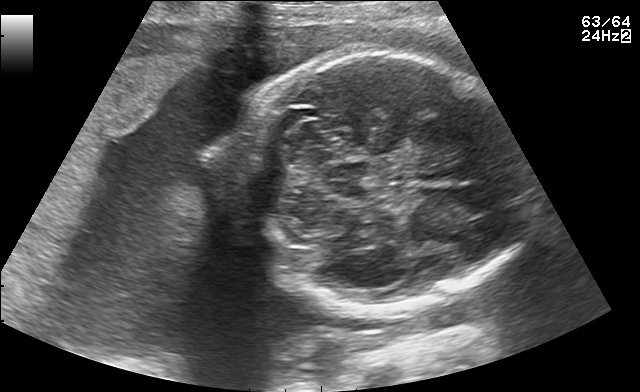
Fetal brain, trans-cerebellum plane. Give [x1,y1,x2,y2] bounding boxes for each visible structure among: fetal head, CSP, LV.

Head: [234,54,521,313]